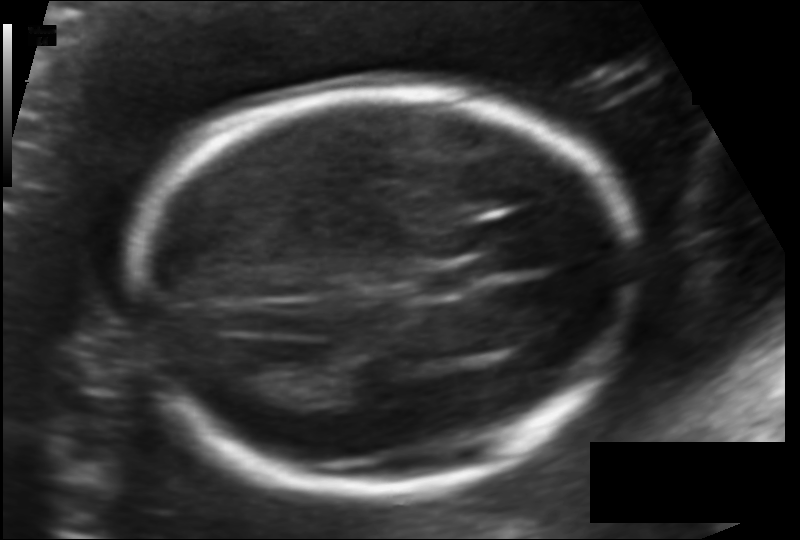
Fetal head ultrasound. Image width: 99.3 mm. Where is the fetal head?

Head bounding box: [133,88,636,488]